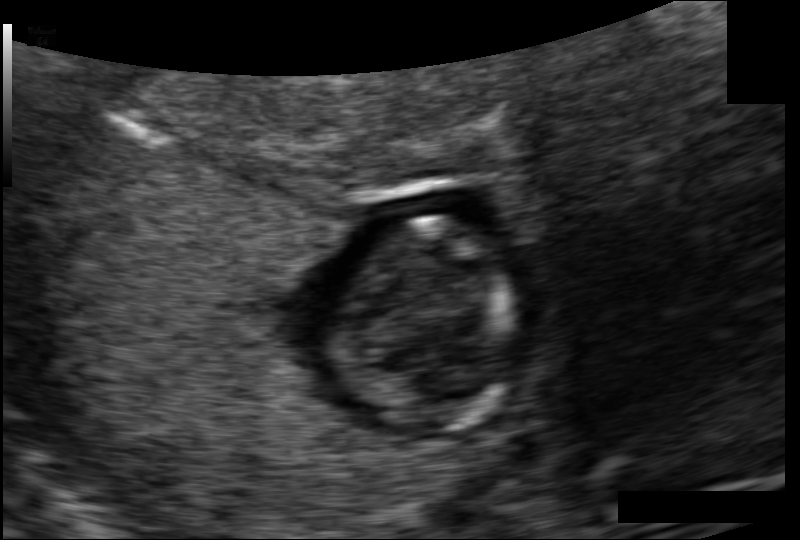
Estimate the fetal head circumference from this 2D ultrasound. Image width: 78.5 mm.

Head circumference: 65.4 mm.